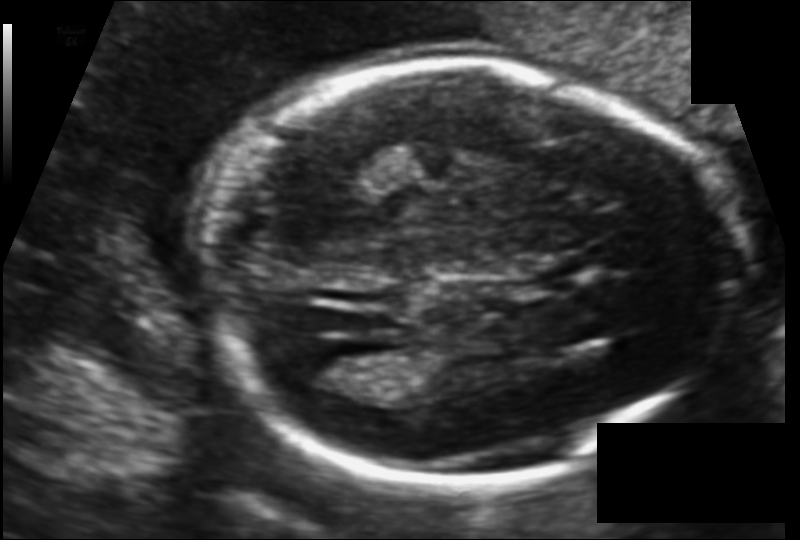
Estimate the fetal head circumference from this 2D ultrasound.

Head circumference: 177.9 mm (image width 93.1 mm).